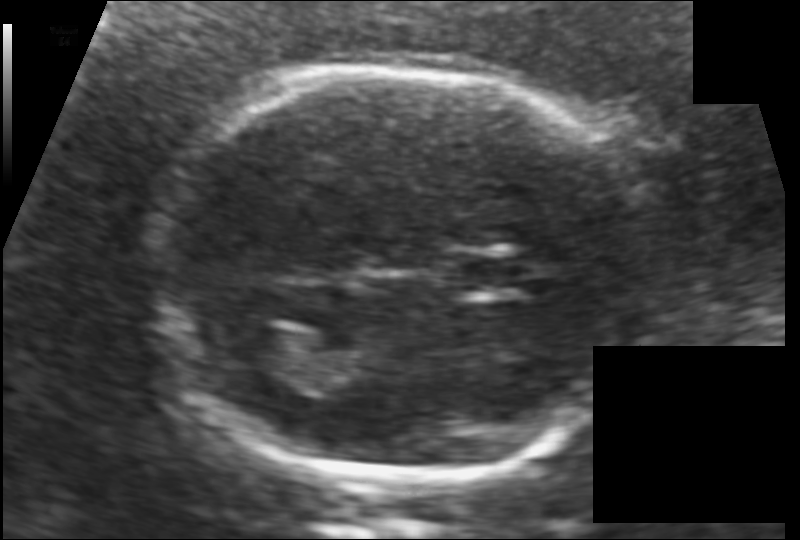
In this fetal head ultrasound, give the bounding box of the fetal head. Image width: 94.0 mm.

[153,65,646,486]